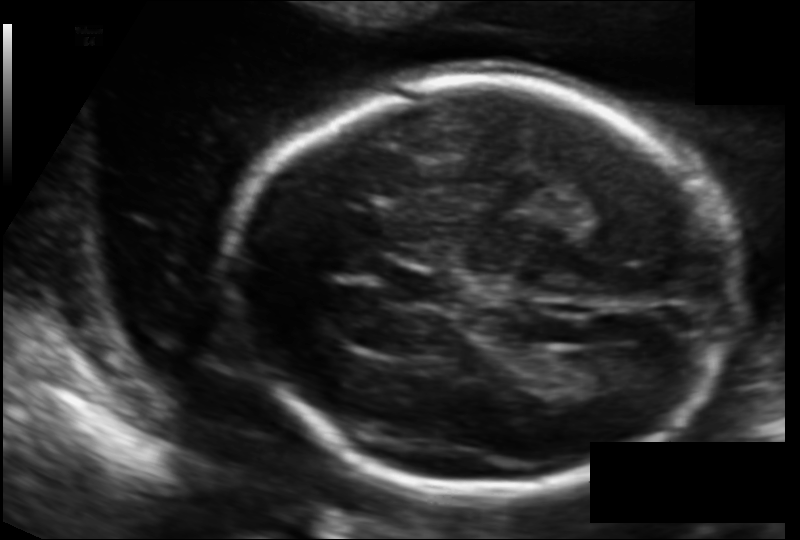
Fetal head ultrasound. Image width: 100.4 mm. Locate the lateral ventricle.

Lateral ventricle: [565,348,640,394]